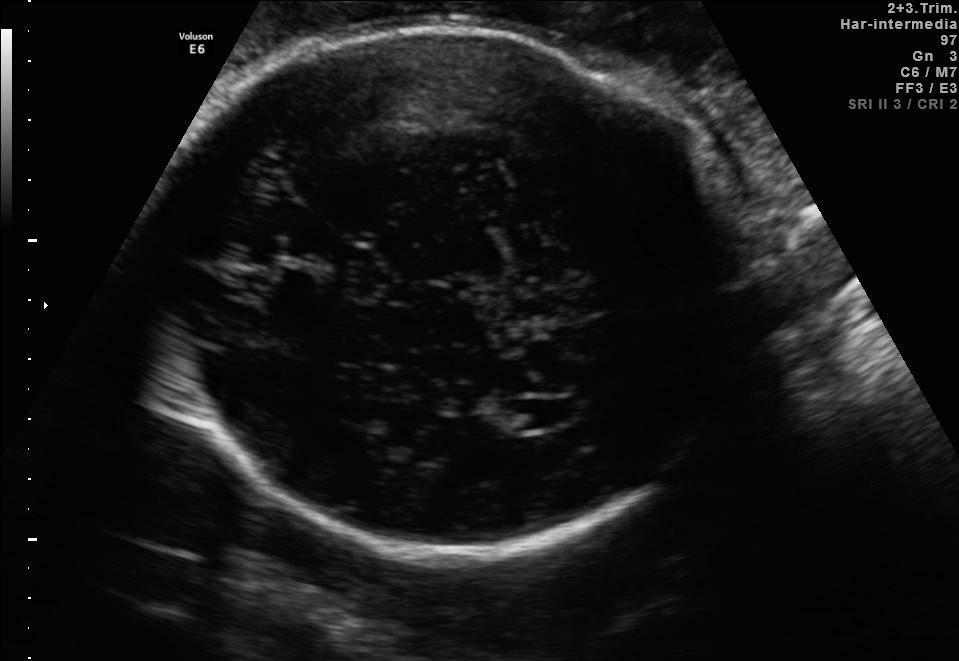
In this fetal brain, trans-ventricular plane, give the bounding box of the lateral ventricle.

[510,389,584,431]